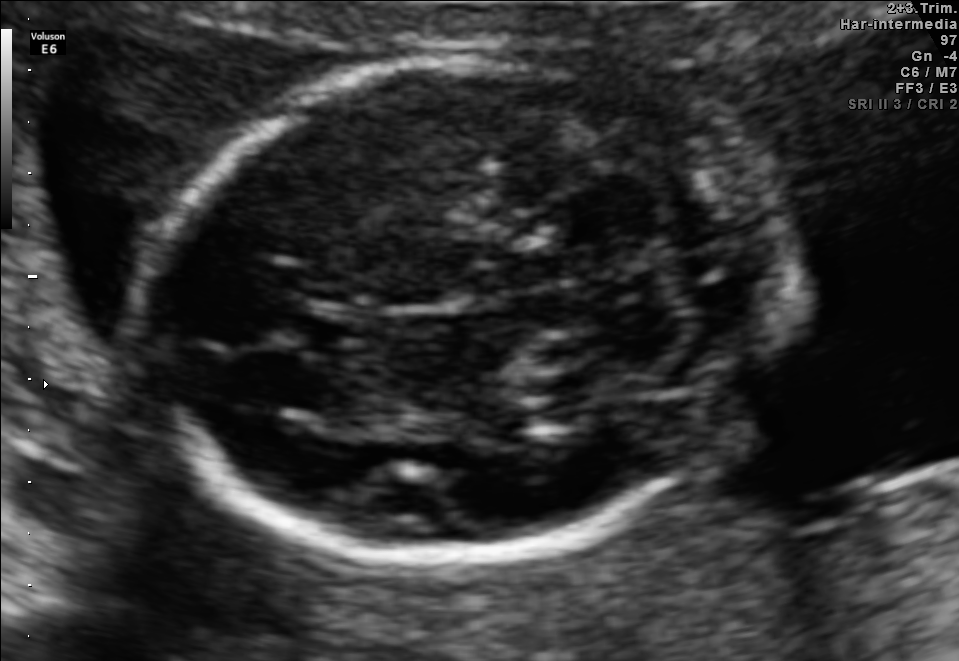
In this fetal brain, trans-cerebellum plane, give the bounding box of the fetal head.

[160,55,739,572]